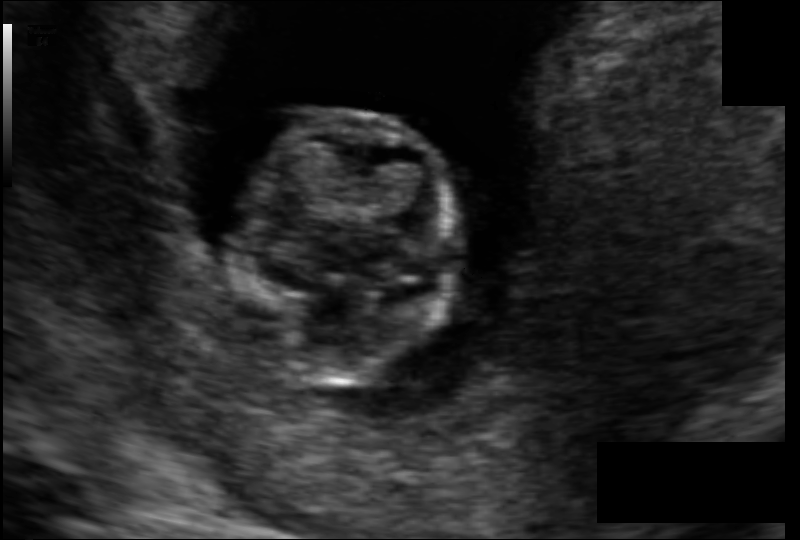
Estimate the fetal head circumference from this 2D ultrasound.

Head circumference: 73.1 mm (image width 72.7 mm).